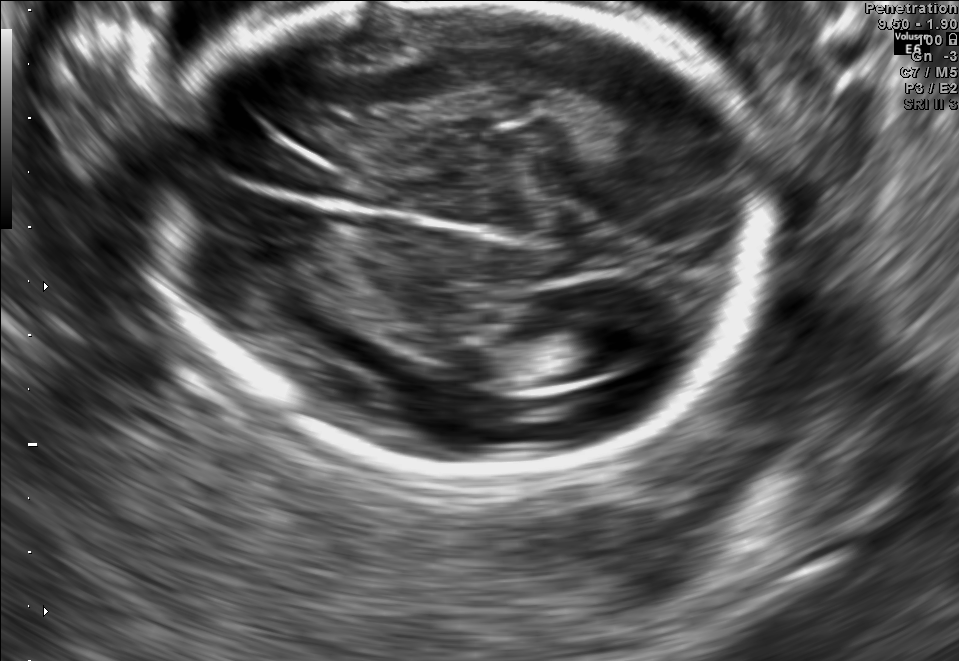
Fetal brain, trans-ventricular plane. Give [x1,y1,x2,y2] bounding boxes for each visible structure among: fetal head, CSP, LV.

Head: [146,3,777,466]
Lateral ventricle: [554,306,652,382]